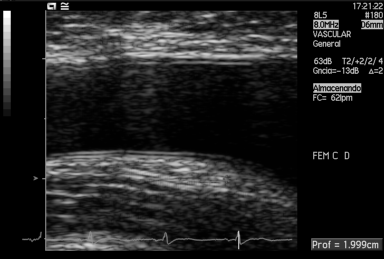
Identify the standard plane in this ultrasound image: fetal abdomen, fetal brain, fetal femur, fetal thorax, maternal cervix, or other. If it's fetal brain and one of the three standard brain planes (trans-thalamic, trans-cerebellum, trans-ventricular), name which.

Other